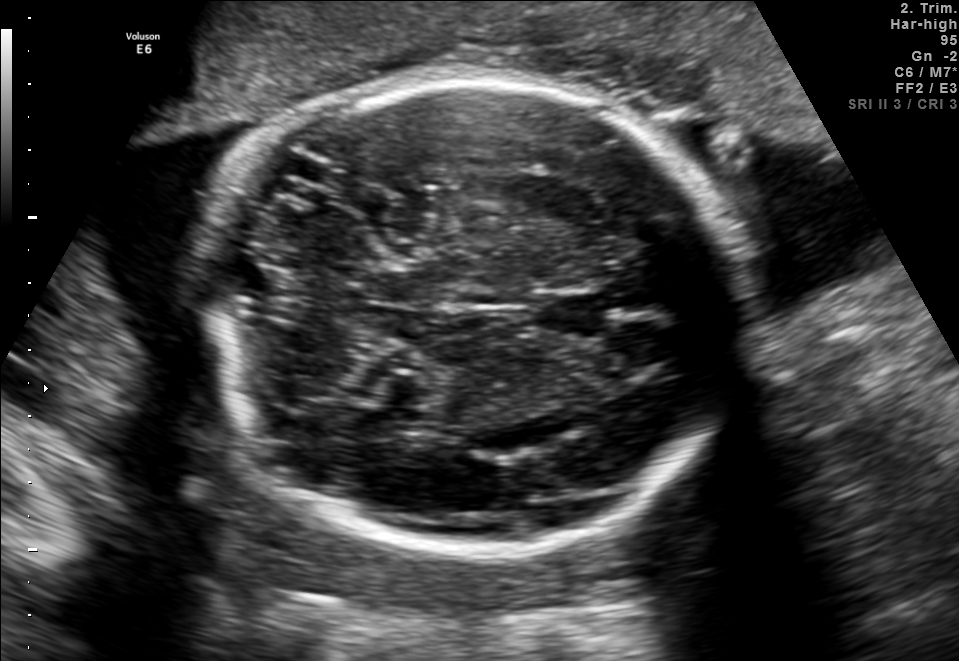
Fetal brain, trans-cerebellum plane. Where is the fetal head?

Head bounding box: [204,76,733,557]